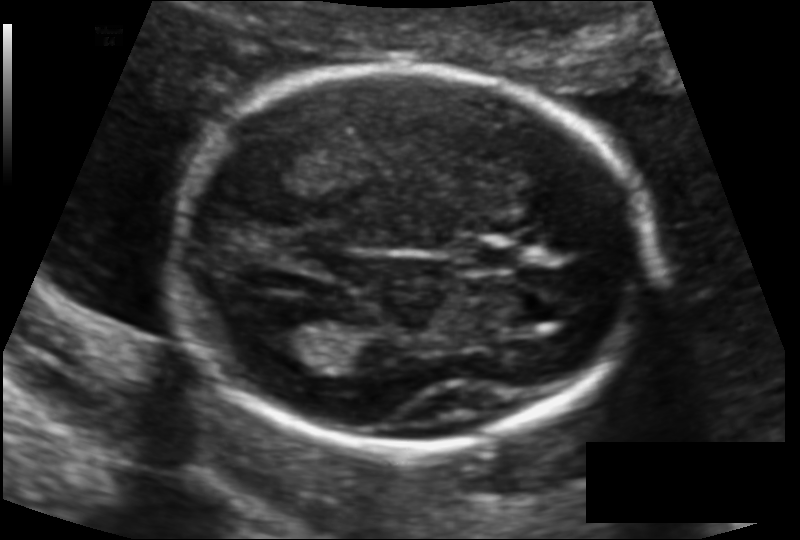
What is the fetal head circumference? Image width is 93.3 mm.

162.2 mm